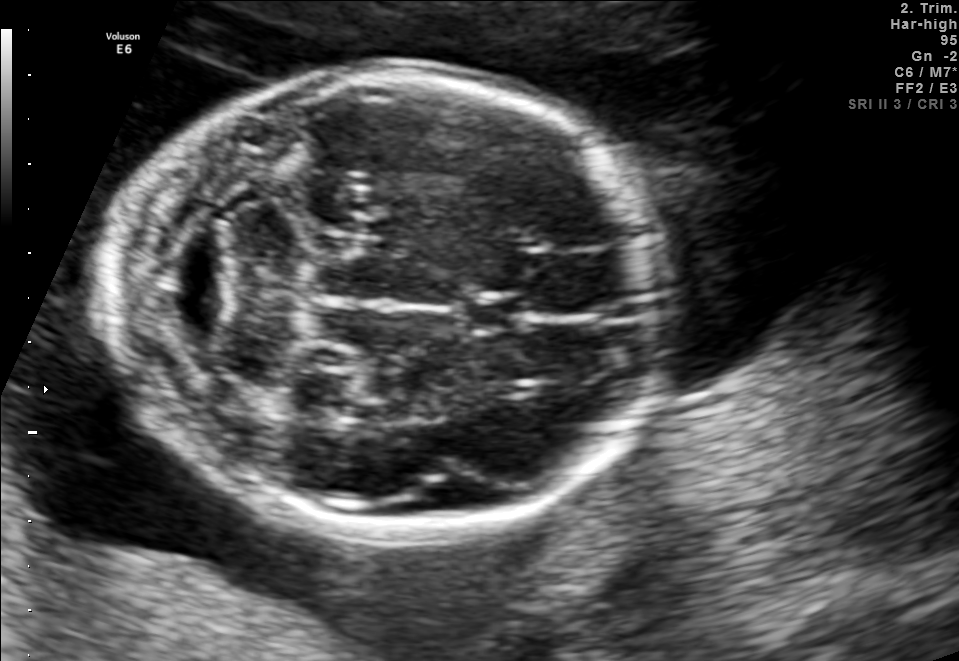
In this fetal brain, trans-cerebellum plane, give the bounding box of the cavum septum pellucidum.

[465,295,528,330]